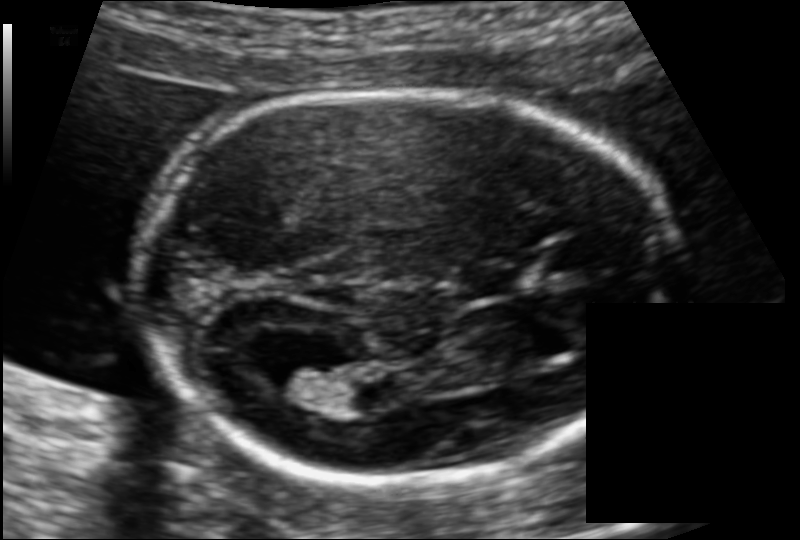
What is the fetal head circumference? Image width is 85.1 mm.

159.9 mm